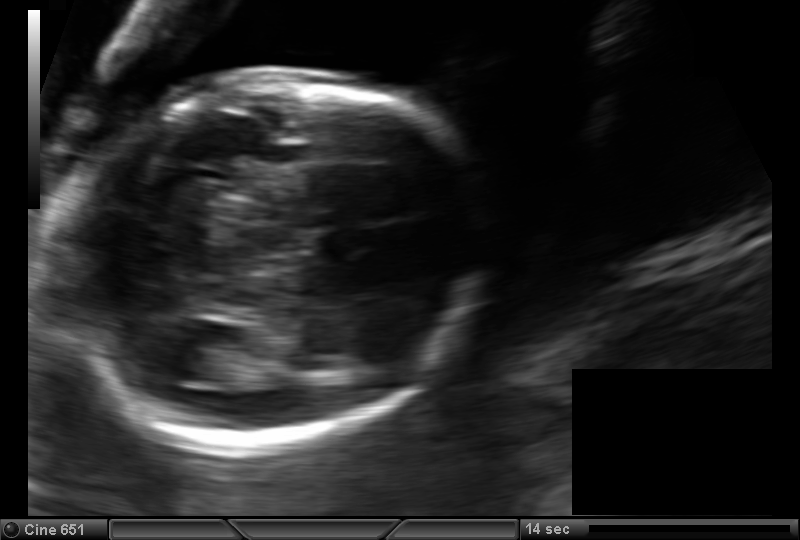
Fetal head ultrasound. Image width: 106.1 mm. Locate the fetal head.

Head: [56,82,482,450]